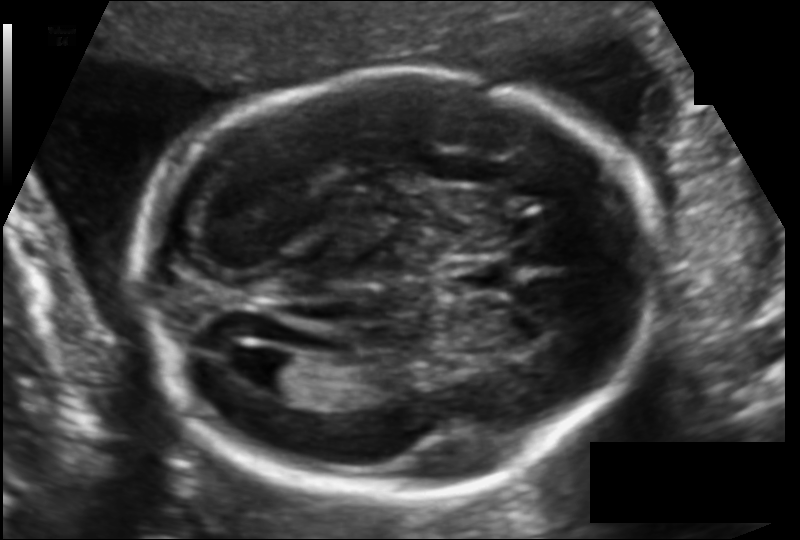
Estimate the fetal head circumference from this 2D ultrasound. Image width: 97.1 mm.

Head circumference: 184.2 mm.